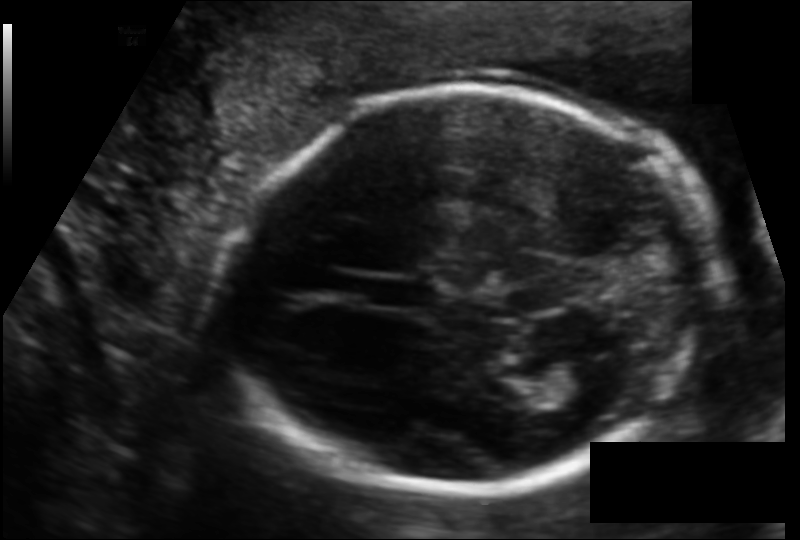
Estimate the fetal head circumference from this 2D ultrasound.

Head circumference: 175.6 mm (image width 95.3 mm).